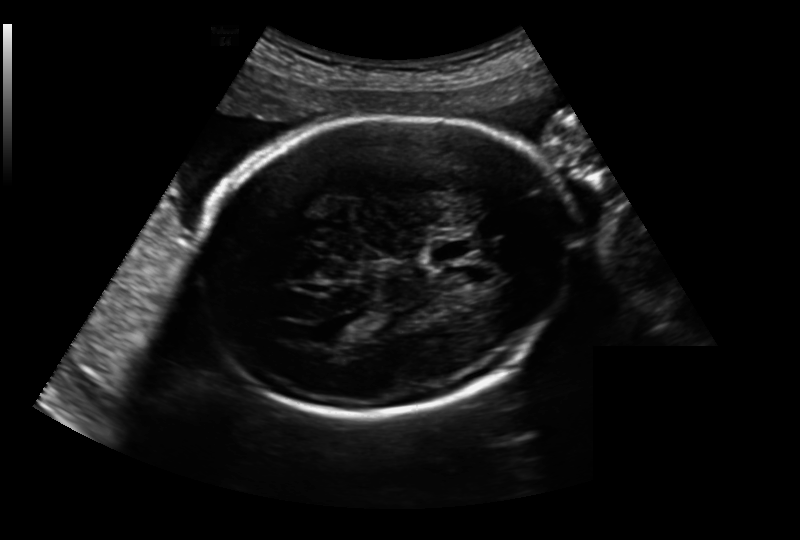
Fetal head ultrasound. Image width: 170.6 mm. Where is the cavum septum pellucidum?

CSP bounding box: [425,232,479,269]